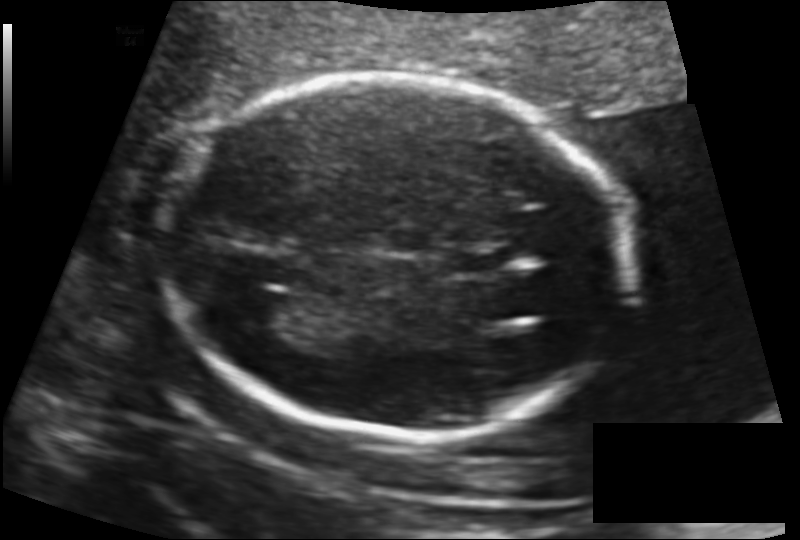
Fetal head ultrasound. Image width: 104.1 mm. Locate the cavum septum pellucidum.

CSP: [439,247,515,276]